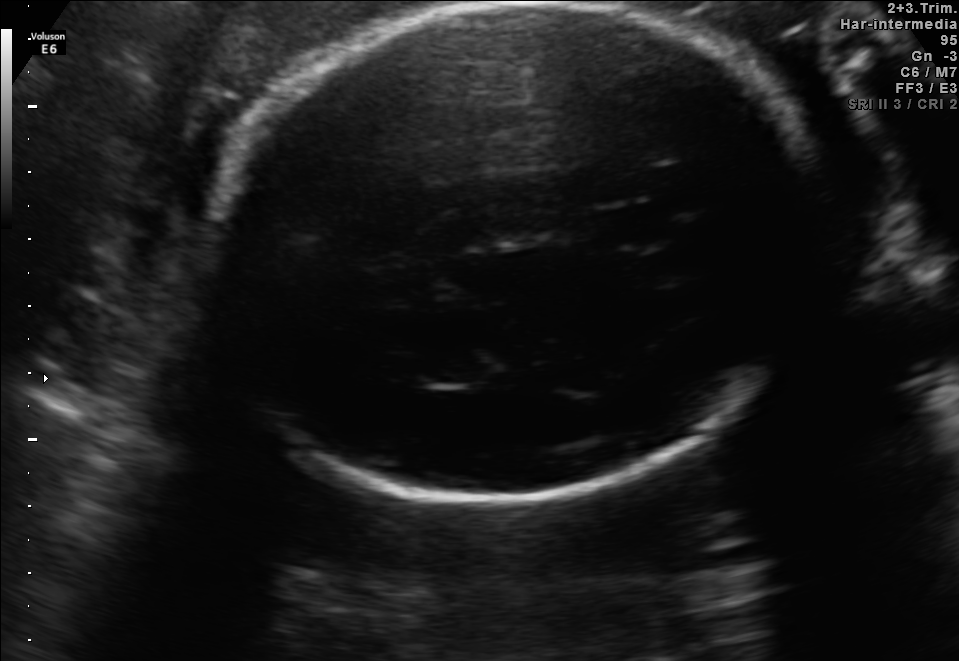
Fetal brain, trans-thalamic plane. Locate the lateral ventricle.

Lateral ventricle: [407,349,483,384]